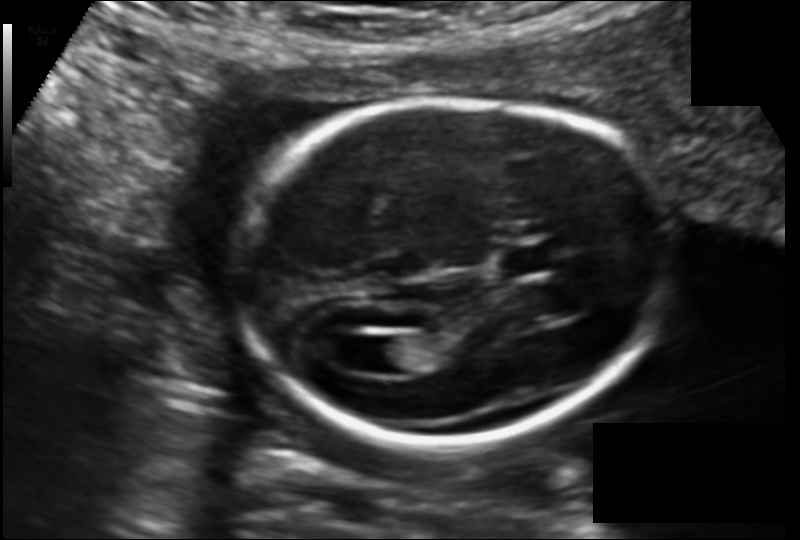
In this fetal head ultrasound, give the bounding box of the lateral ventricle. Image width: 107.8 mm.

[366,335,420,374]